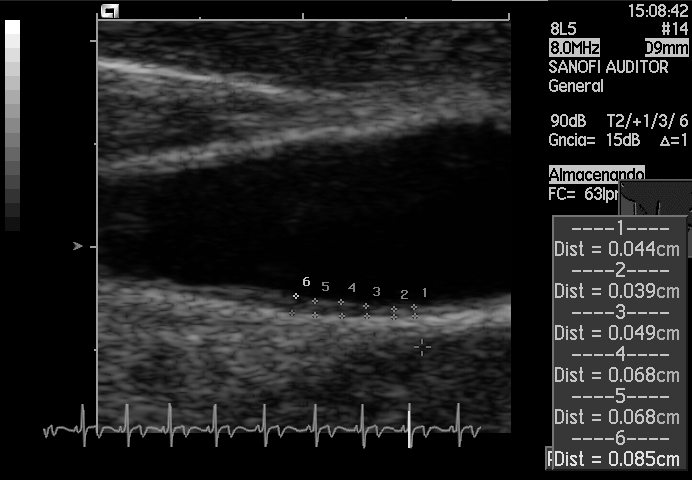
Identify the standard plane in this ultrasound image: fetal abdomen, fetal brain, fetal femur, fetal thorax, maternal cervix, or other. If it's fetal brain and one of the three standard brain planes (trans-thalamic, trans-cerebellum, trans-ventricular), name which.

Other